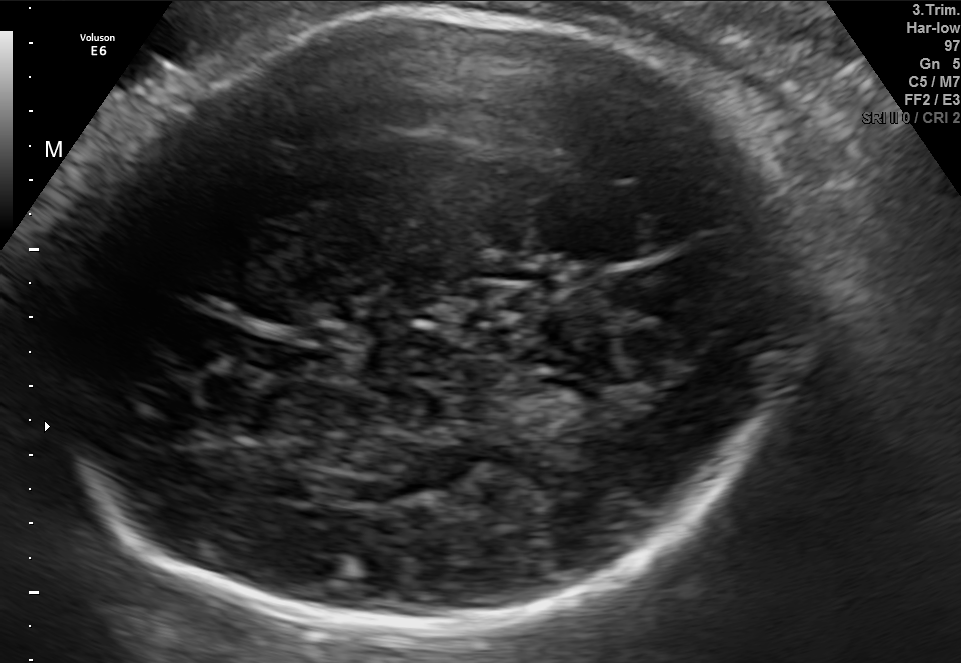
Fetal brain, trans-thalamic plane. Give [x1,y1,x2,y2] bounding boxes for each visible structure among: fetal head, CSP, LV.

Head: [42,13,789,636]